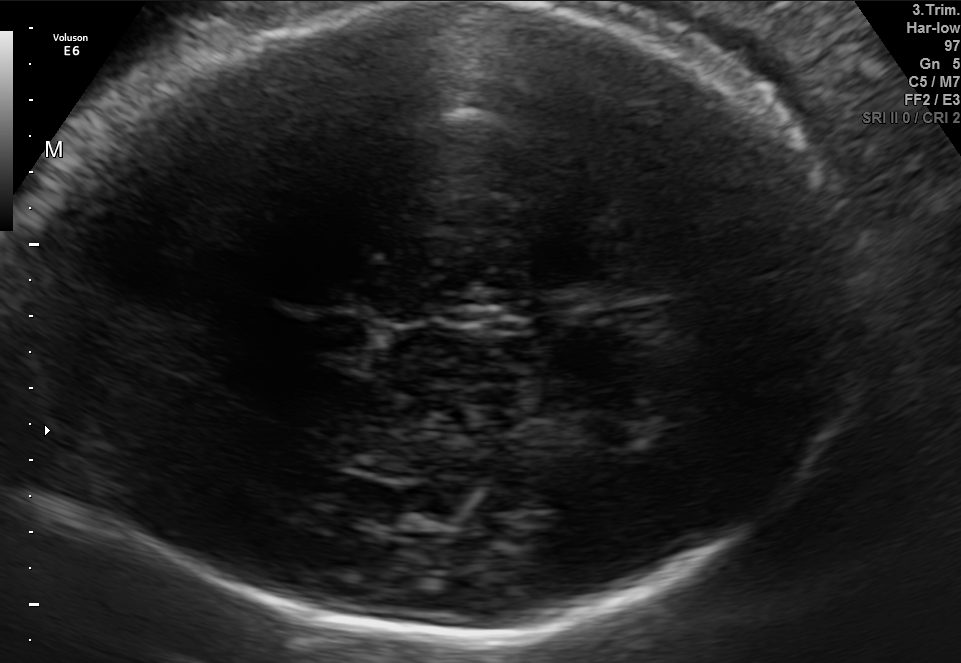
This is a 2D ultrasound frame. Does it show fetal abdomen, fetal brain, fetal femur, fetal thorax, maternal cervix, or other? If it's fetal brain and one of the three standard brain planes (trans-thalamic, trans-cerebellum, trans-ventricular), name which.

Fetal brain (trans-thalamic plane)